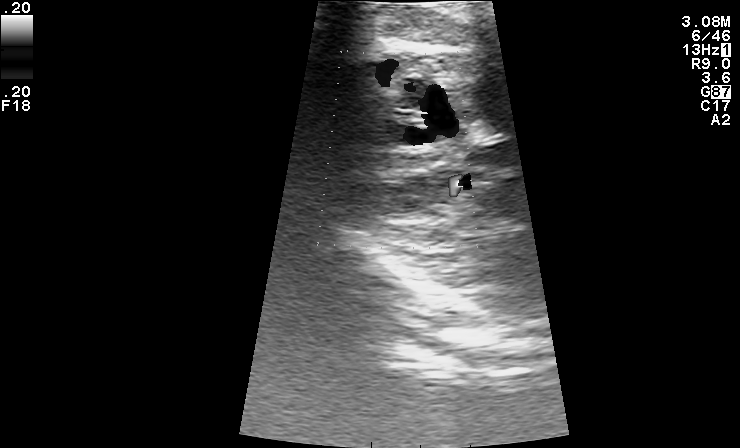
Classify this ultrasound image as one of these — fetal abdomen, fetal brain, fetal femur, fetal thorax, maternal cervix, or other. If it's fetal brain and one of the three standard brain planes (trans-thalamic, trans-cerebellum, trans-ventricular), name which.

Other